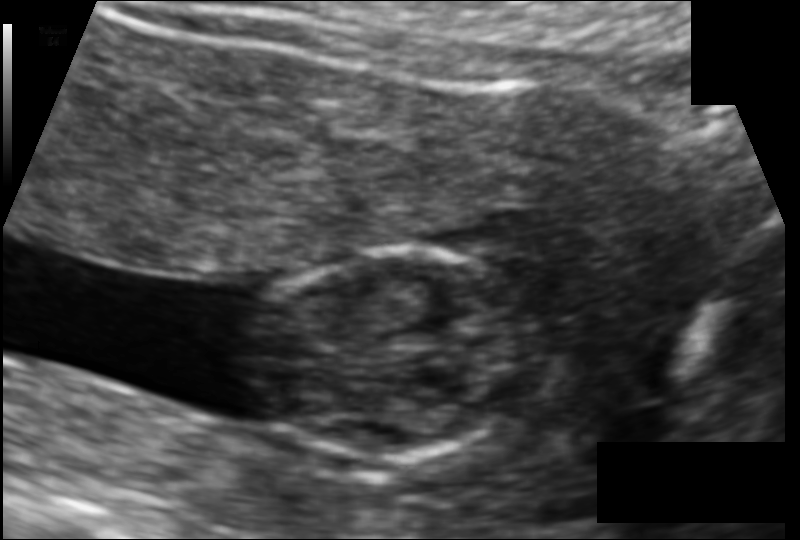
In this fetal head ultrasound, give the bounding box of the fetal head. Image width: 84.2 mm.

[252,250,523,463]